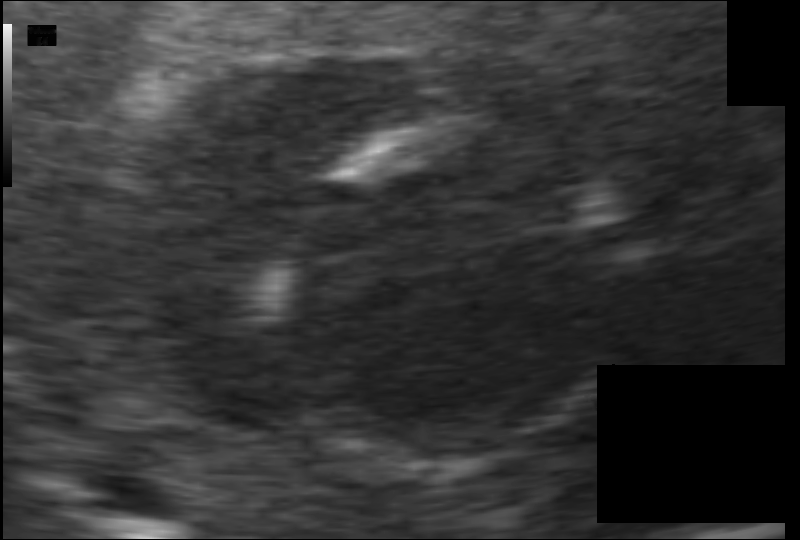
Estimate the fetal head circumference from this 2D ultrasound.

Head circumference: 80.8 mm (image width 55.7 mm).